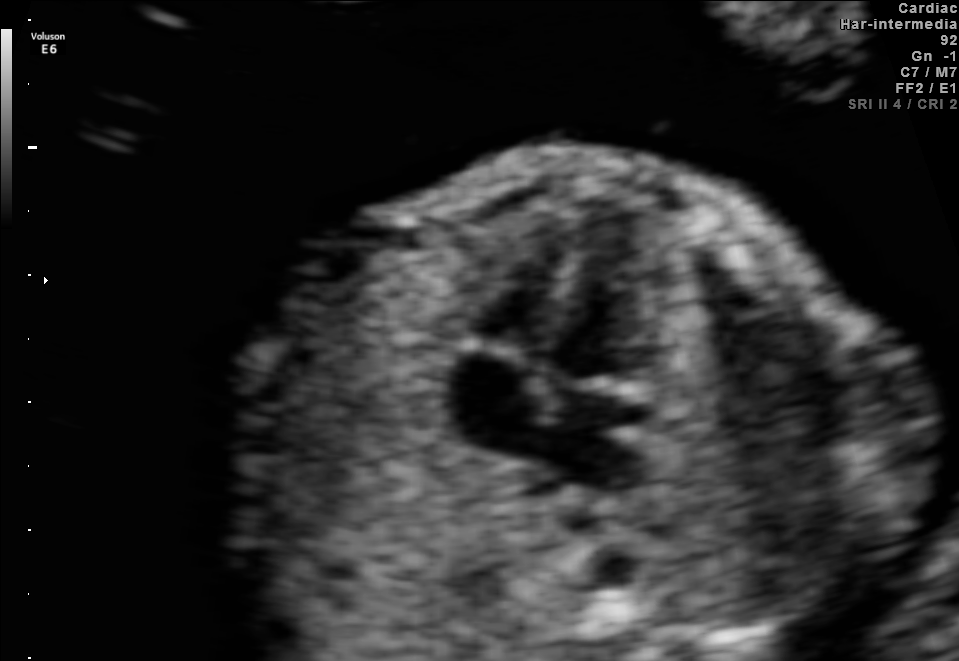
Which standard ultrasound plane is shown: fetal abdomen, fetal brain, fetal femur, fetal thorax, maternal cervix, or other? If it's fetal brain and one of the three standard brain planes (trans-thalamic, trans-cerebellum, trans-ventricular), name which.

Fetal thorax